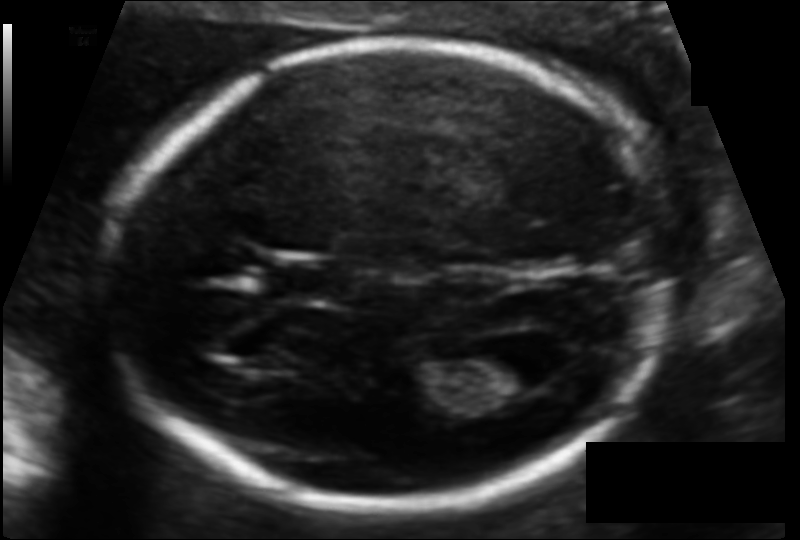
In this fetal head ultrasound, give the bounding box of the lateral ventricle. Image width: 82.6 mm.

[465,332,558,408]